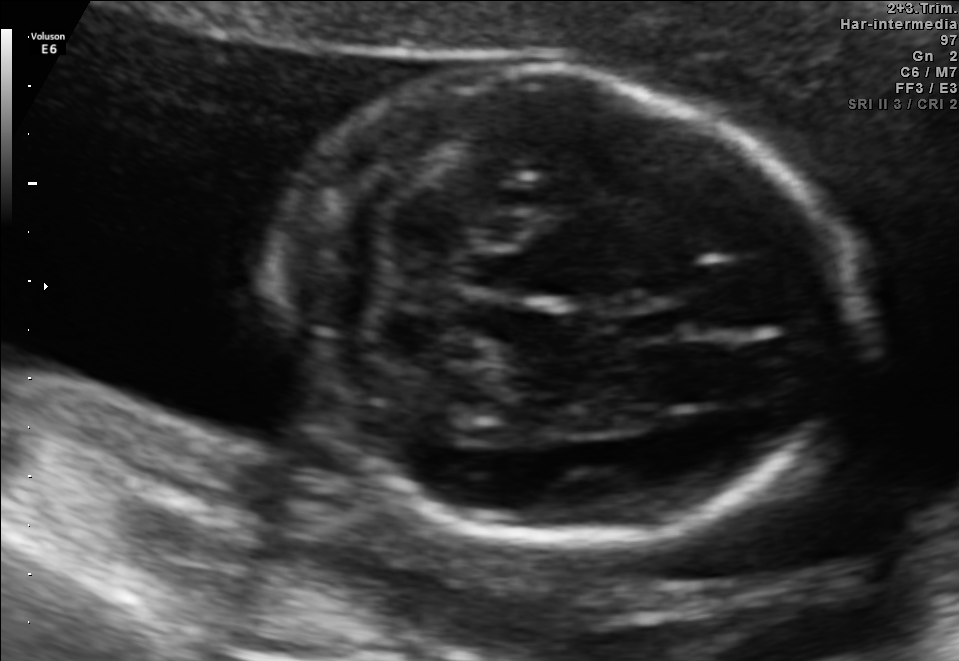
In this fetal brain, trans-cerebellum plane, give bounding boxes for the head outline, cavum septum pellucidum (CSP), and lateral ventricle (LV), where visible.

Head: [271,68,858,529]
CSP: [621,299,693,345]